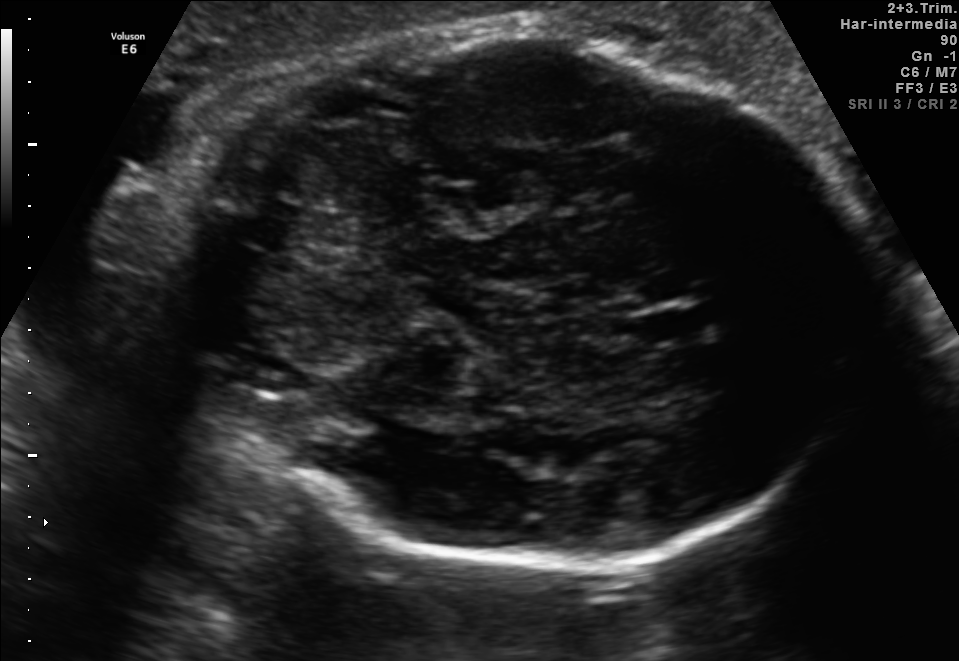
Which standard ultrasound plane is shown: fetal abdomen, fetal brain, fetal femur, fetal thorax, maternal cervix, or other? If it's fetal brain and one of the three standard brain planes (trans-thalamic, trans-cerebellum, trans-ventricular), name which.

Fetal brain (trans-cerebellum plane)